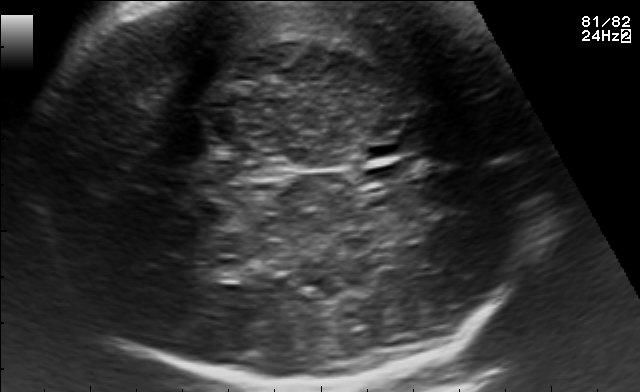
In this fetal brain, trans-thalamic plane, give the bounding box of the fetal head.

[26,3,546,388]